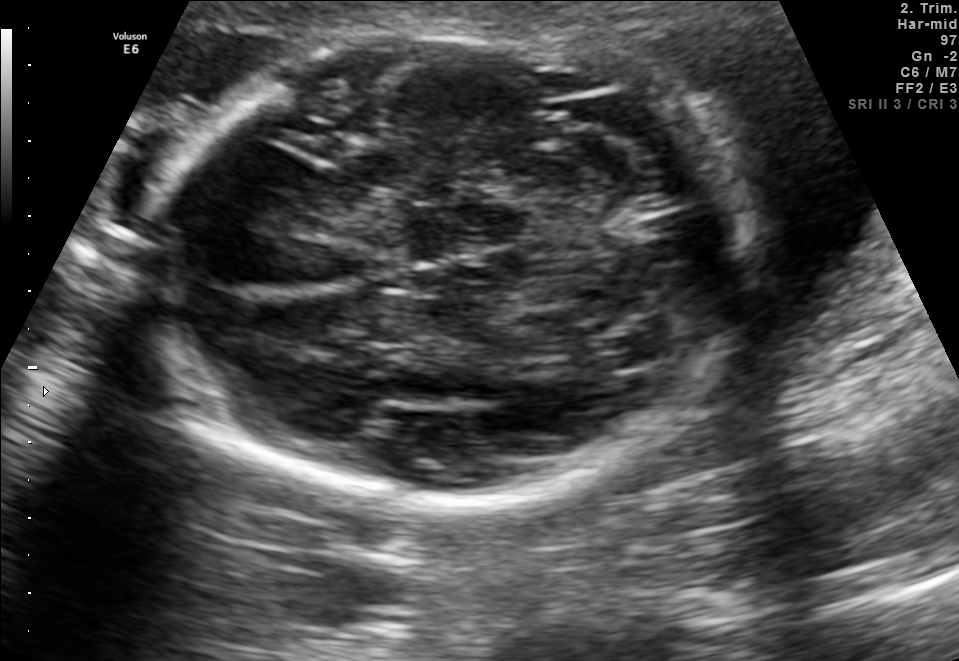
Classify this ultrasound image as one of these — fetal abdomen, fetal brain, fetal femur, fetal thorax, maternal cervix, or other. If it's fetal brain and one of the three standard brain planes (trans-thalamic, trans-cerebellum, trans-ventricular), name which.

Fetal brain (trans-thalamic plane)